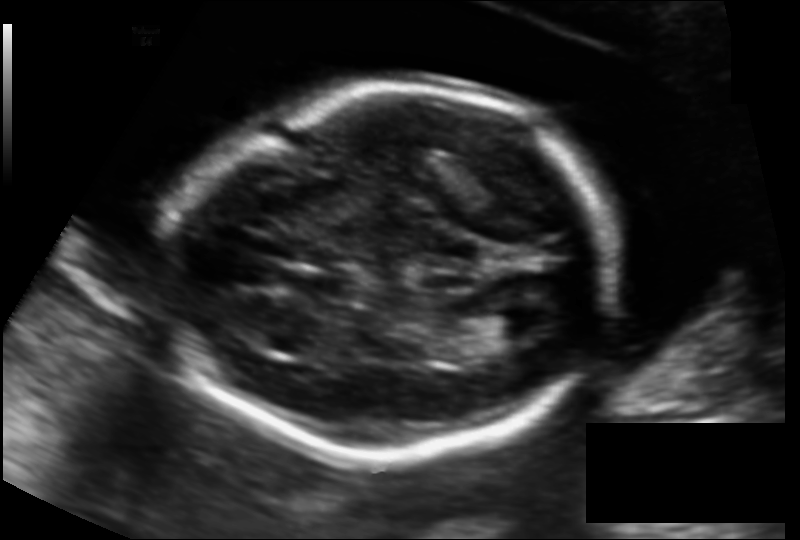
Fetal head ultrasound. Image width: 105.0 mm. Locate the fetal head.

Head: [168,85,612,460]